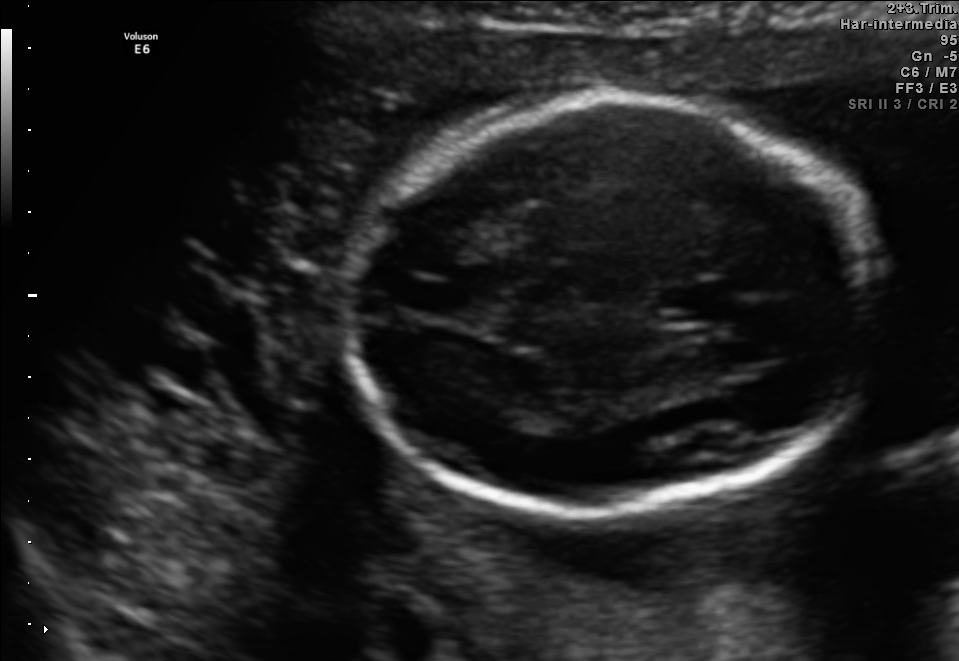
In this fetal brain, trans-thalamic plane, give bounding boxes for the head outline, cavum septum pellucidum (CSP), and lateral ventricle (LV), where visible.

Head: [345,100,880,509]
CSP: [660,280,730,324]